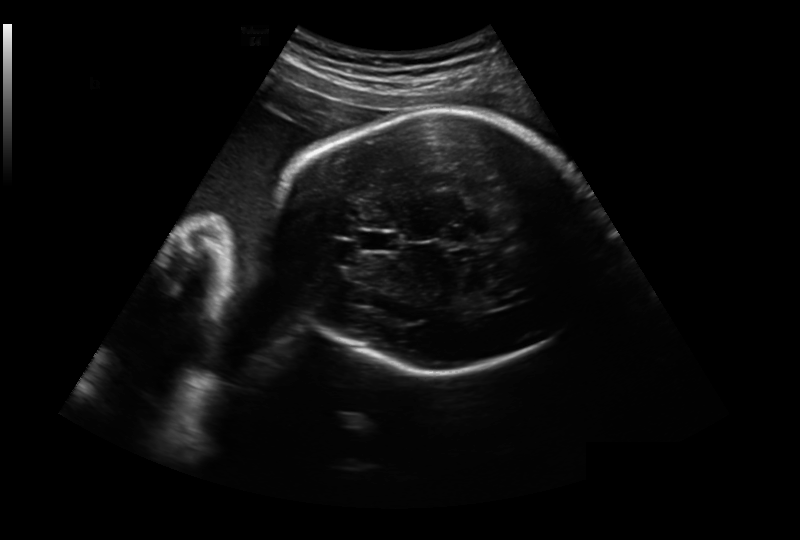
From this fetal ultrasound, estimate the head circumference (image width 224.7 mm).

Head circumference: 264.6 mm.